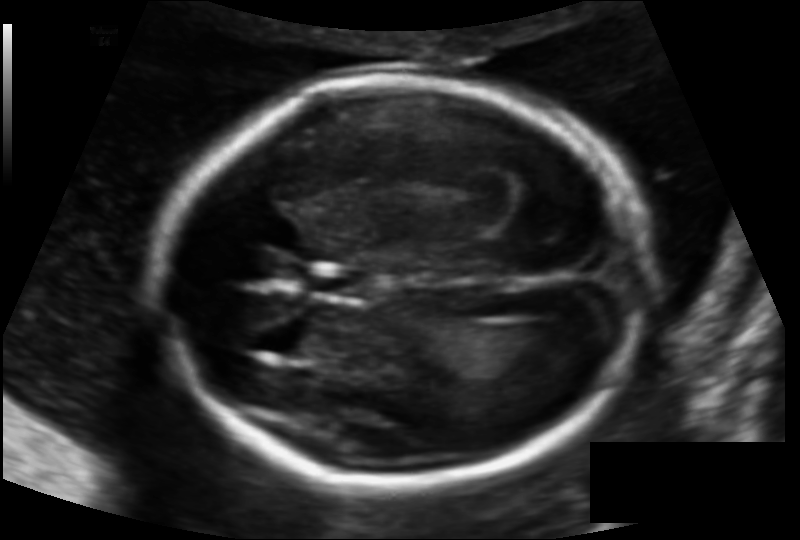
In this fetal head ultrasound, give the bounding box of the cavum septum pellucidum. Image width: 97.8 mm.

[306,263,370,302]